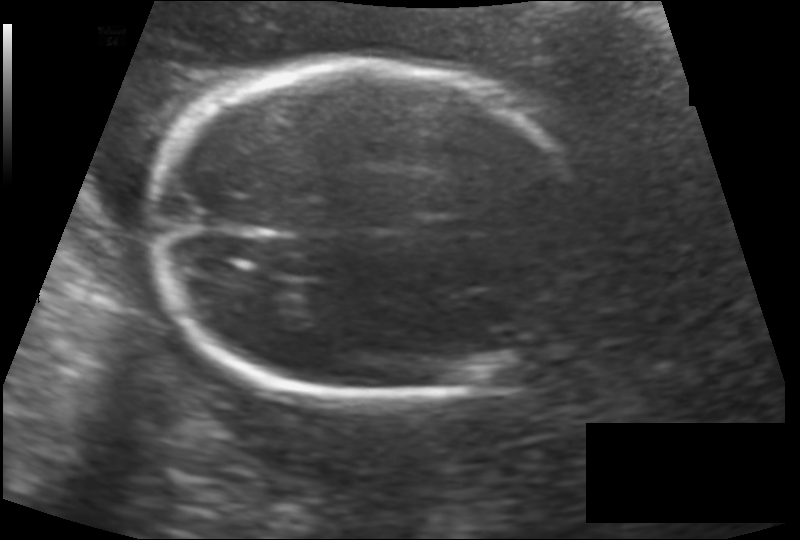
What is the fetal head circumference? Image width is 117.4 mm.

182.5 mm